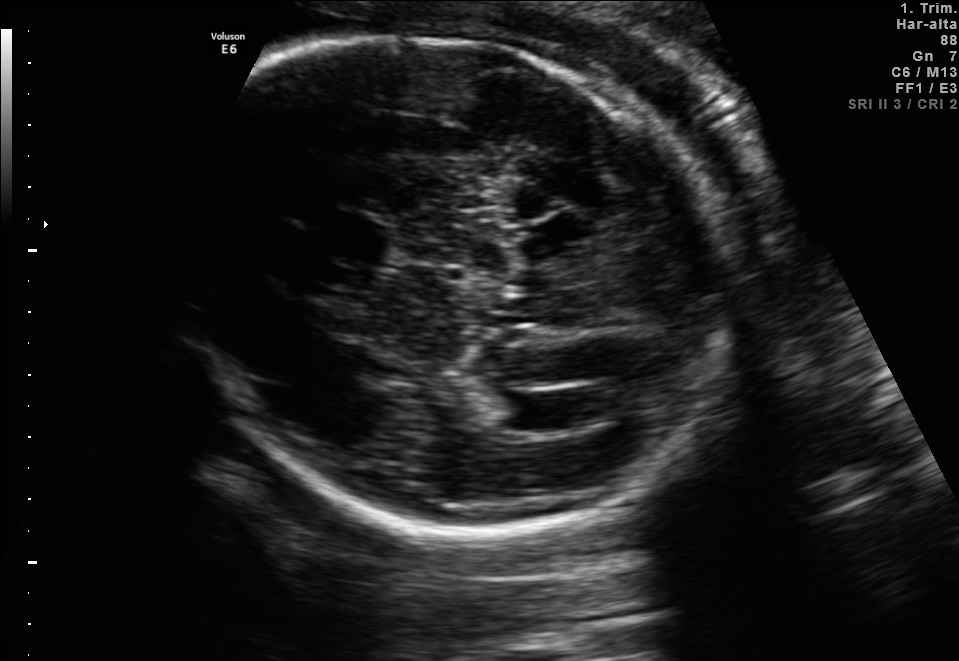
In this fetal brain, trans-ventricular plane, give the bounding box of the lateral ventricle.

[503,394,568,430]